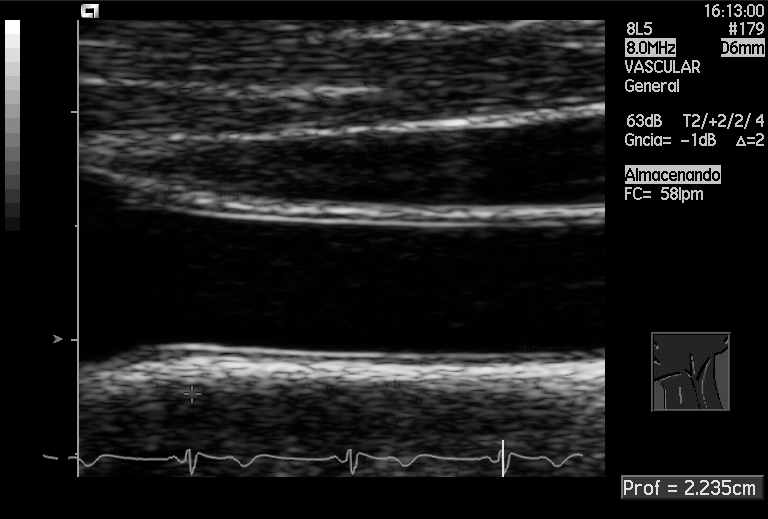
Which standard ultrasound plane is shown: fetal abdomen, fetal brain, fetal femur, fetal thorax, maternal cervix, or other? If it's fetal brain and one of the three standard brain planes (trans-thalamic, trans-cerebellum, trans-ventricular), name which.

Other